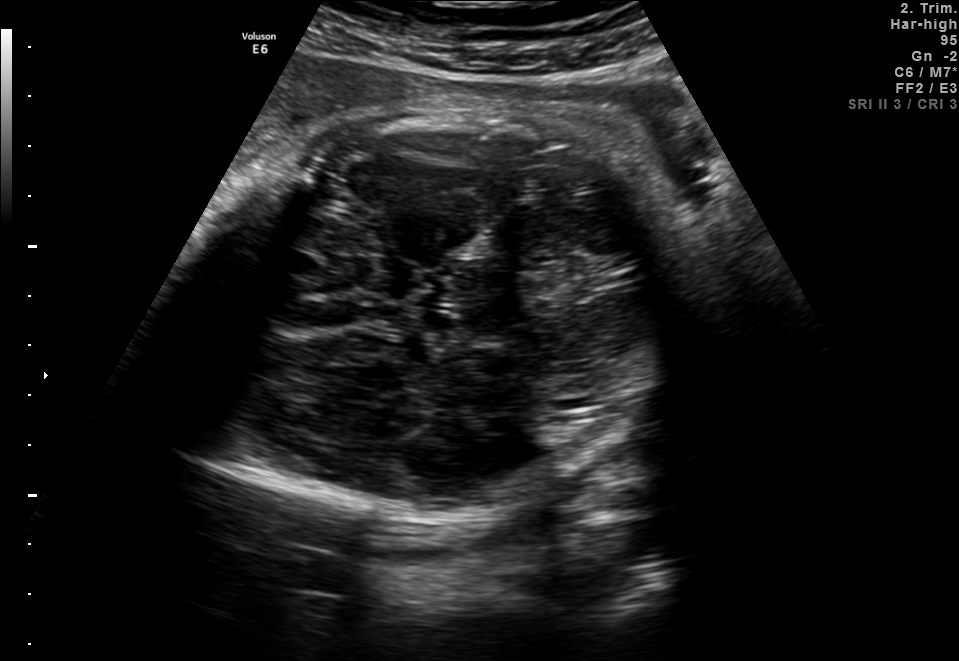
Identify the standard plane in this ultrasound image: fetal abdomen, fetal brain, fetal femur, fetal thorax, maternal cervix, or other. If it's fetal brain and one of the three standard brain planes (trans-thalamic, trans-cerebellum, trans-ventricular), name which.

Fetal brain (trans-thalamic plane)